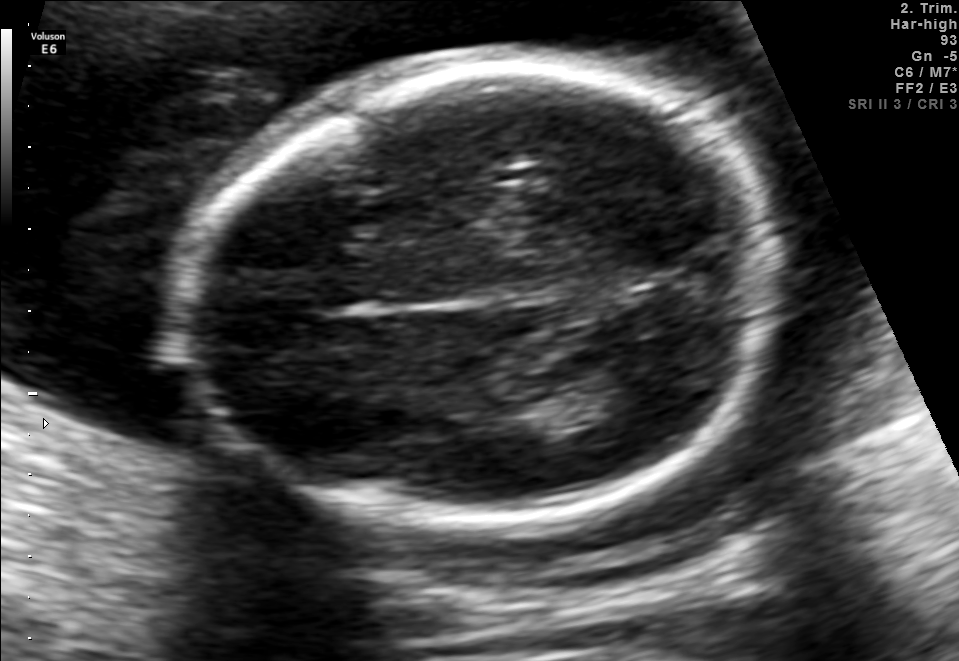
Fetal brain, trans-thalamic plane. Where is the fetal head?

Head bounding box: [183,64,782,521]